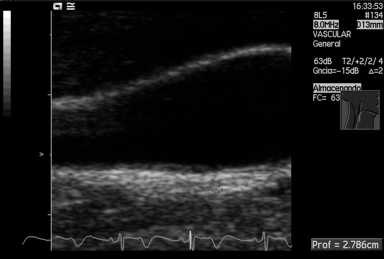
Which standard ultrasound plane is shown: fetal abdomen, fetal brain, fetal femur, fetal thorax, maternal cervix, or other? If it's fetal brain and one of the three standard brain planes (trans-thalamic, trans-cerebellum, trans-ventricular), name which.

Other